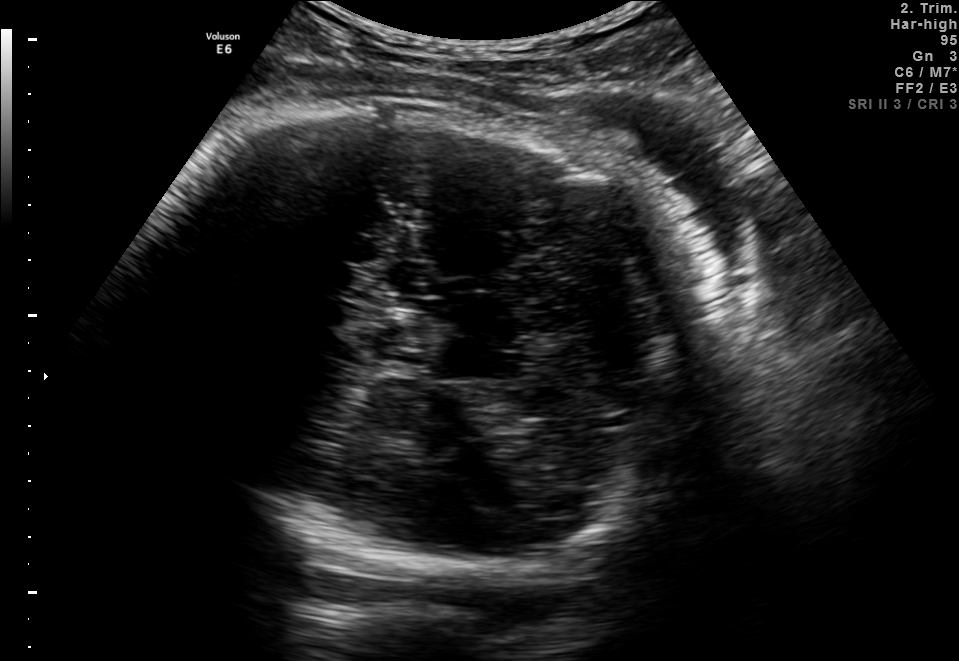
Fetal brain, trans-thalamic plane. Locate the fetal head and, if visible, the cavum septum pellucidum (CSP) and lateral ventricle (LV). Give bounding boxes as [x1,y1,x2,y2].

Head: [131,105,686,570]